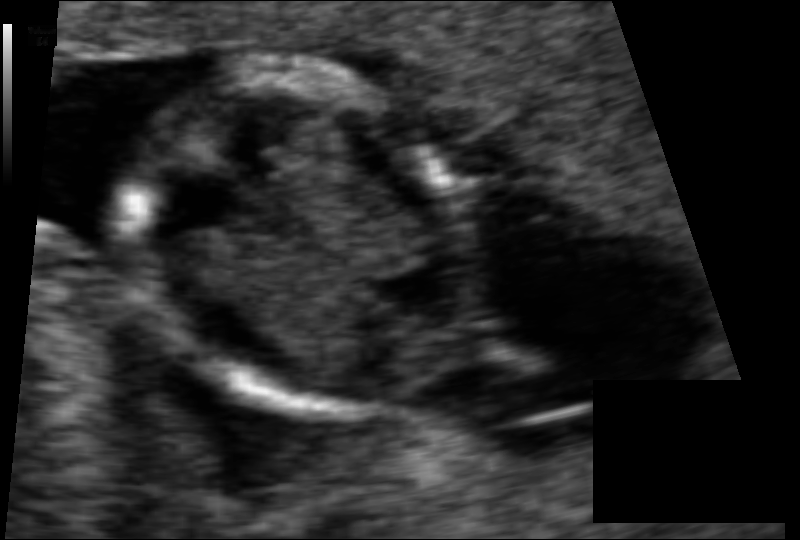
What is the fetal head circumference? Image width is 52.2 mm.

74.7 mm